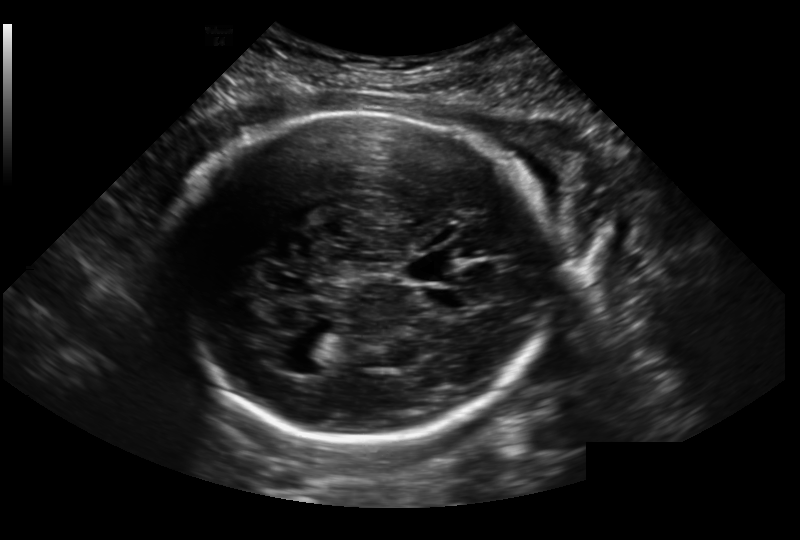
Estimate the fetal head circumference from this 2D ultrasound.

Head circumference: 274.9 mm (image width 188.7 mm).